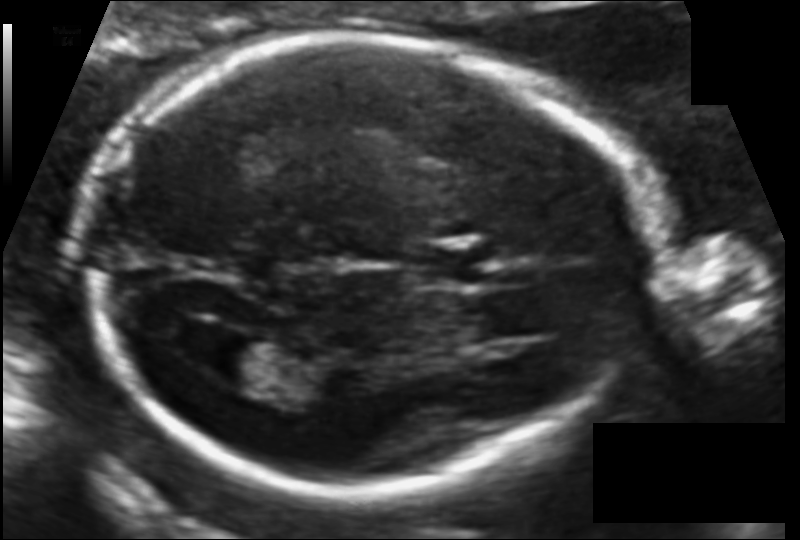
Fetal head ultrasound. Image width: 87.0 mm. Give [x1,y1,x2,y2] bounding boxes for each visible structure among: fetal head, CSP, LV.

Head: [87,37,643,493]
CSP: [413,245,477,285]
Lateral ventricle: [190,318,279,392]